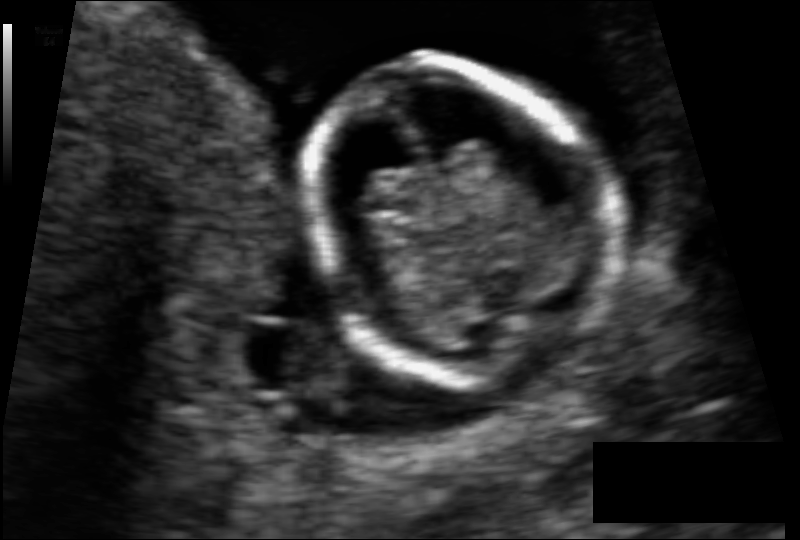
What is the fetal head circumference? Image width is 58.7 mm.

76.6 mm